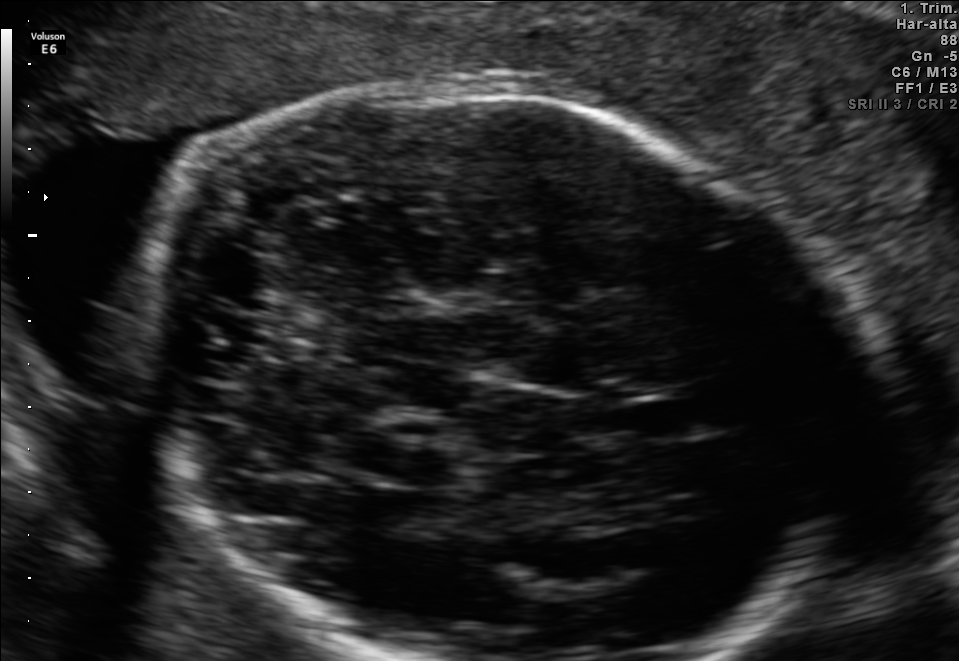
Fetal brain, trans-thalamic plane. Locate the fetal head.

Head: [131,72,838,657]